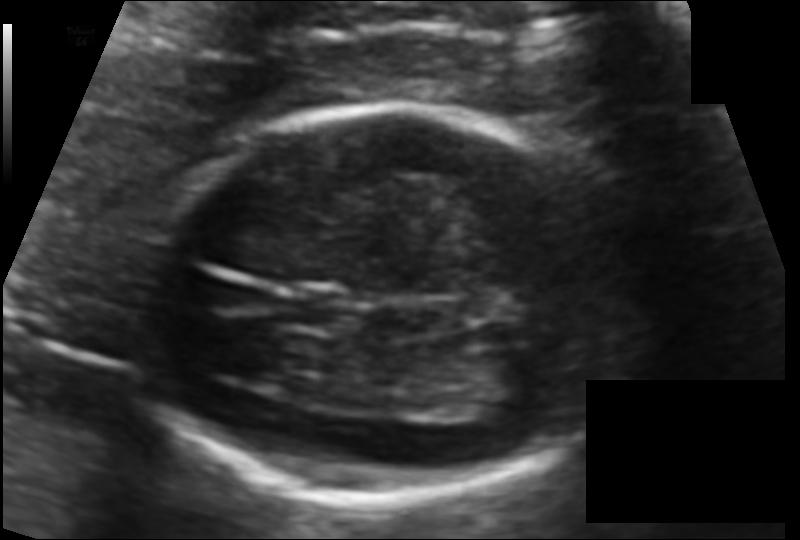
What is the fetal head circumference? Image width is 80.0 mm.

145.2 mm